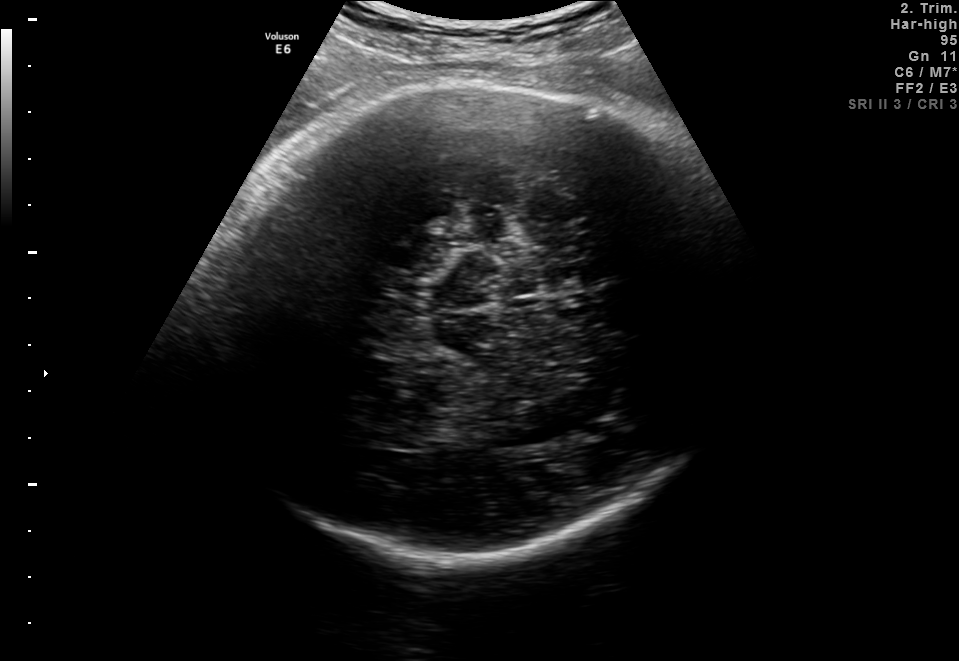
Fetal brain, trans-thalamic plane. Where is the fetal head?

Head bounding box: [202,83,739,554]